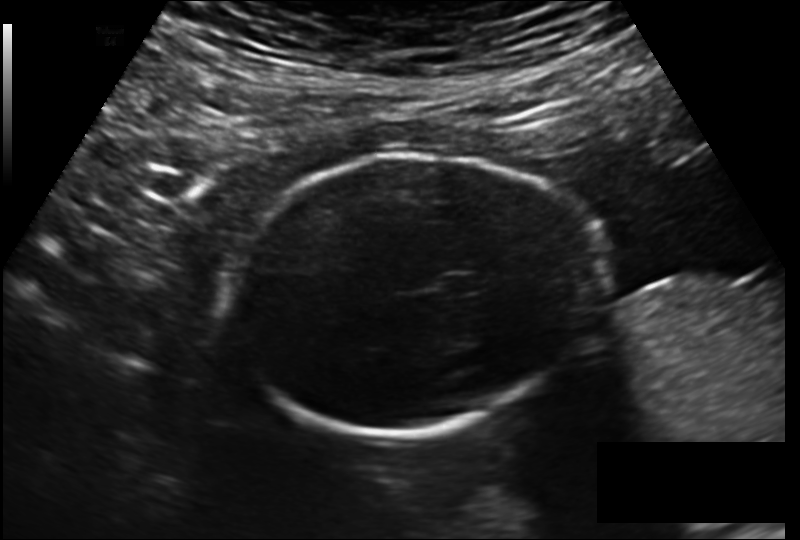
In this fetal head ultrasound, give the bounding box of the cavum septum pellucidum. Image width: 142.1 mm.

[441,272,478,295]